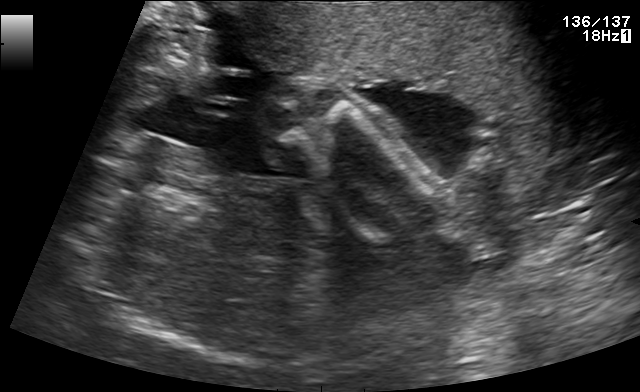
This is a 2D ultrasound frame. Does it show fetal abdomen, fetal brain, fetal femur, fetal thorax, maternal cervix, or other? If it's fetal brain and one of the three standard brain planes (trans-thalamic, trans-cerebellum, trans-ventricular), name which.

Other